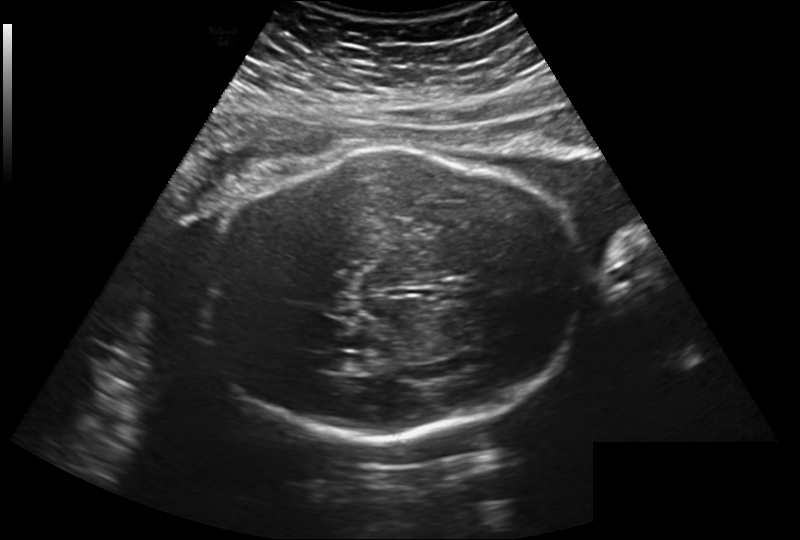
What is the fetal head circumference? Image width is 208.3 mm.

277.6 mm